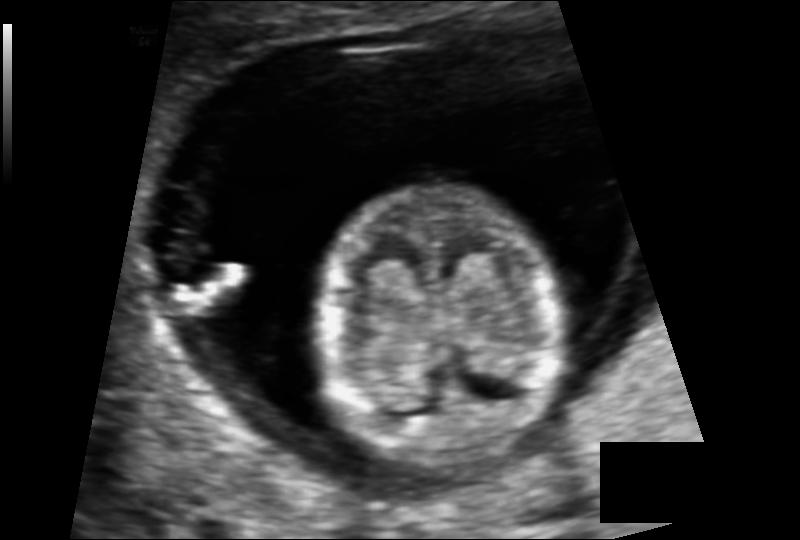
In this fetal head ultrasound, give the bounding box of the fetal head. Image width: 71.8 mm.

[315,185,560,470]